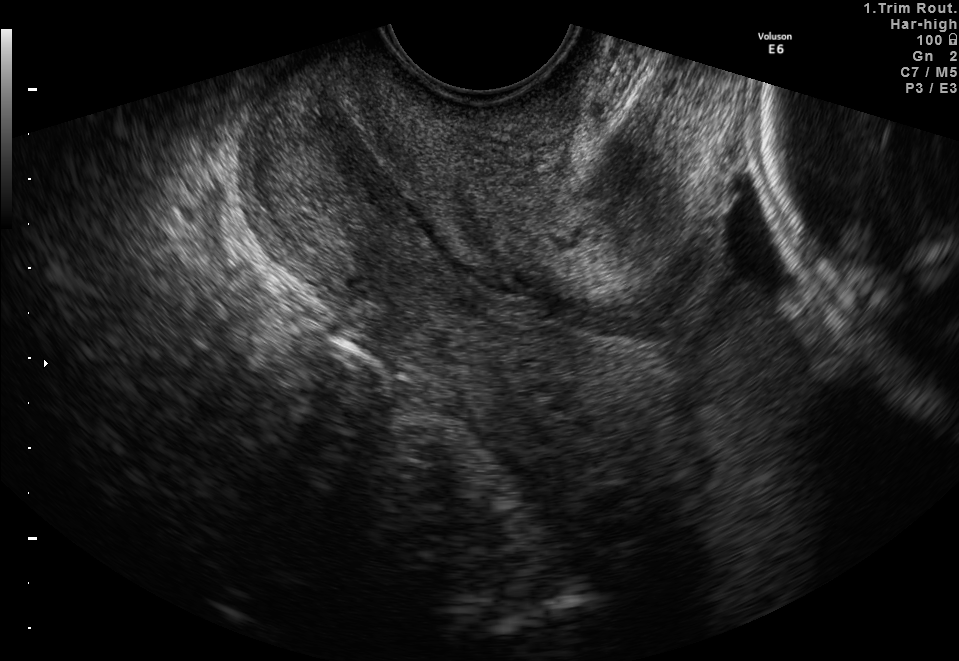
Classify this ultrasound image as one of these — fetal abdomen, fetal brain, fetal femur, fetal thorax, maternal cervix, or other. If it's fetal brain and one of the three standard brain planes (trans-thalamic, trans-cerebellum, trans-ventricular), name which.

Maternal cervix